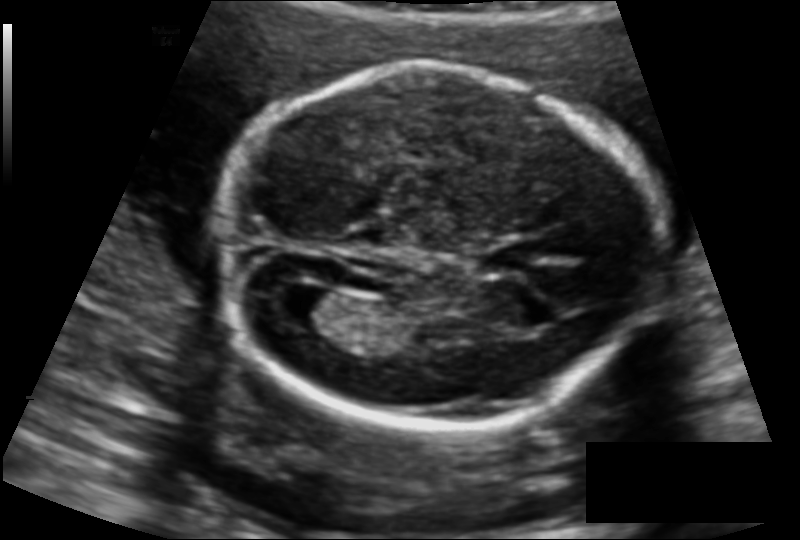
Fetal head ultrasound. Image width: 101.8 mm. Where is the fetal head?

Head bounding box: [220,64,650,427]